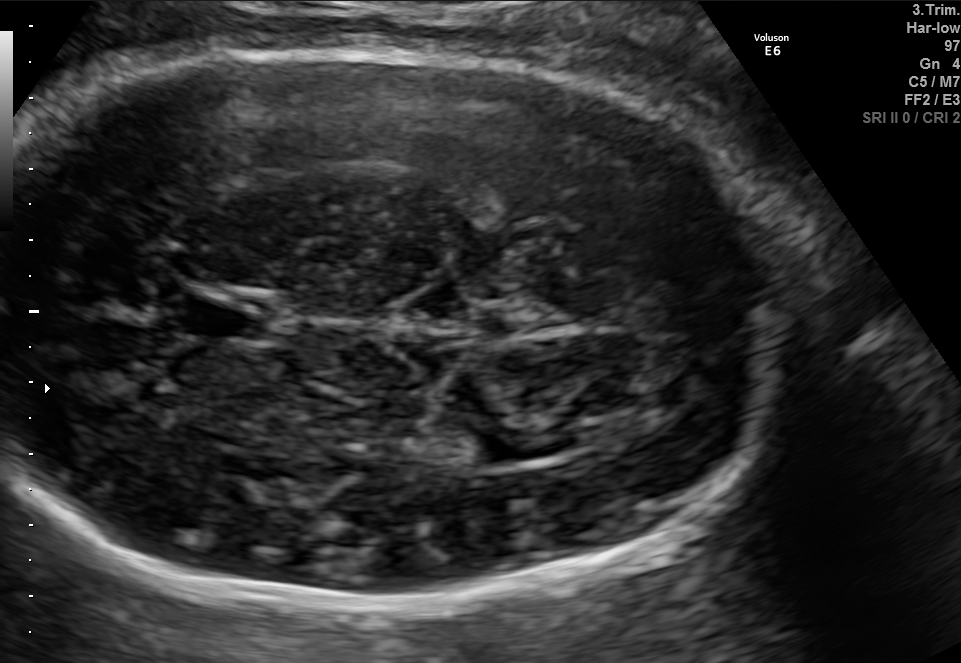
This is a 2D ultrasound frame. Does it show fetal abdomen, fetal brain, fetal femur, fetal thorax, maternal cervix, or other? If it's fetal brain and one of the three standard brain planes (trans-thalamic, trans-cerebellum, trans-ventricular), name which.

Fetal brain (trans-thalamic plane)